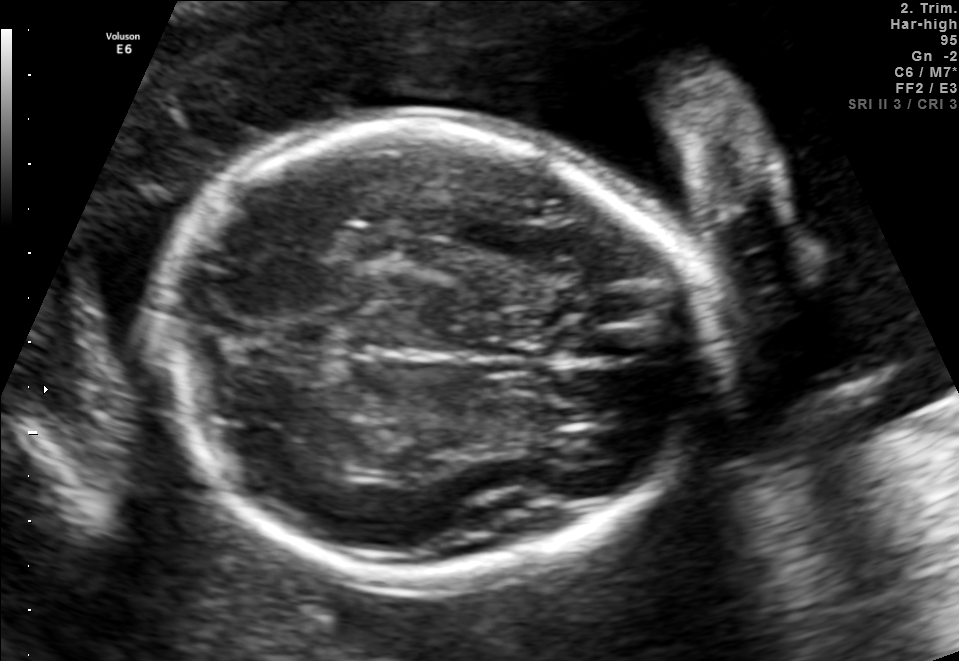
Fetal brain, trans-thalamic plane. Where is the fetal head?

Head bounding box: [165,120,714,587]